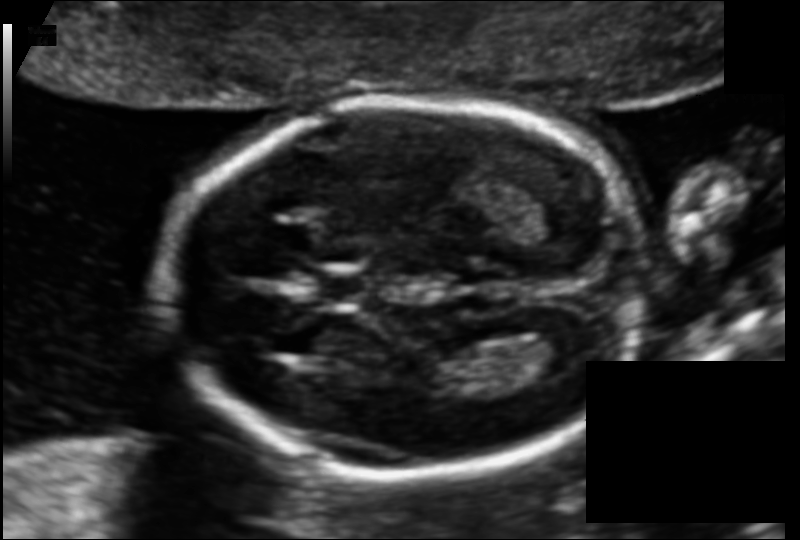
Estimate the fetal head circumference from this 2D ultrasound.

Head circumference: 154.4 mm (image width 87.9 mm).